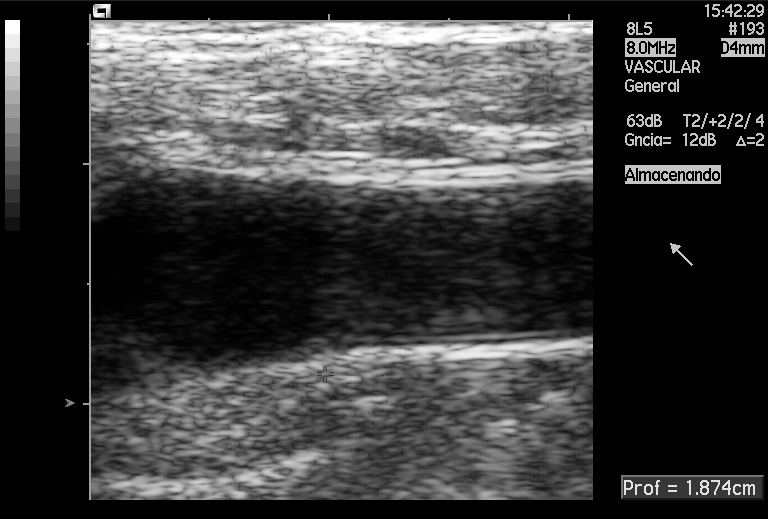
Classify this ultrasound image as one of these — fetal abdomen, fetal brain, fetal femur, fetal thorax, maternal cervix, or other. If it's fetal brain and one of the three standard brain planes (trans-thalamic, trans-cerebellum, trans-ventricular), name which.

Other